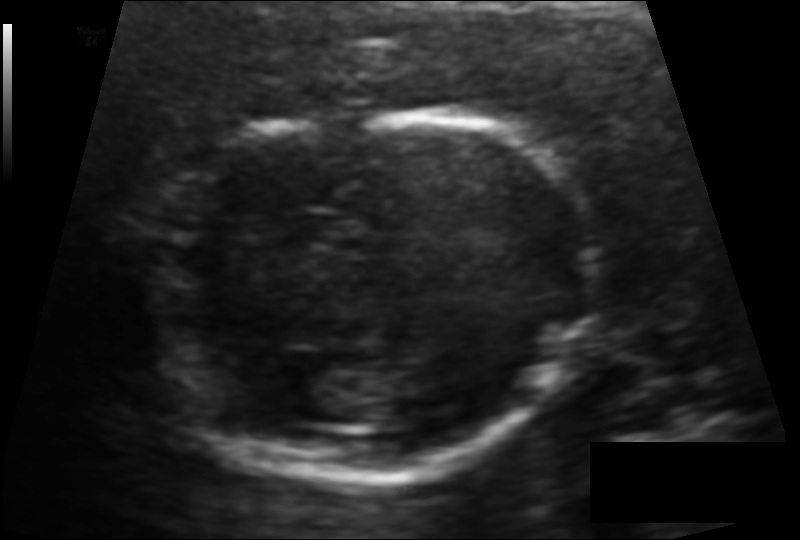
Estimate the fetal head circumference from this 2D ultrasound.

Head circumference: 132.5 mm (image width 81.2 mm).